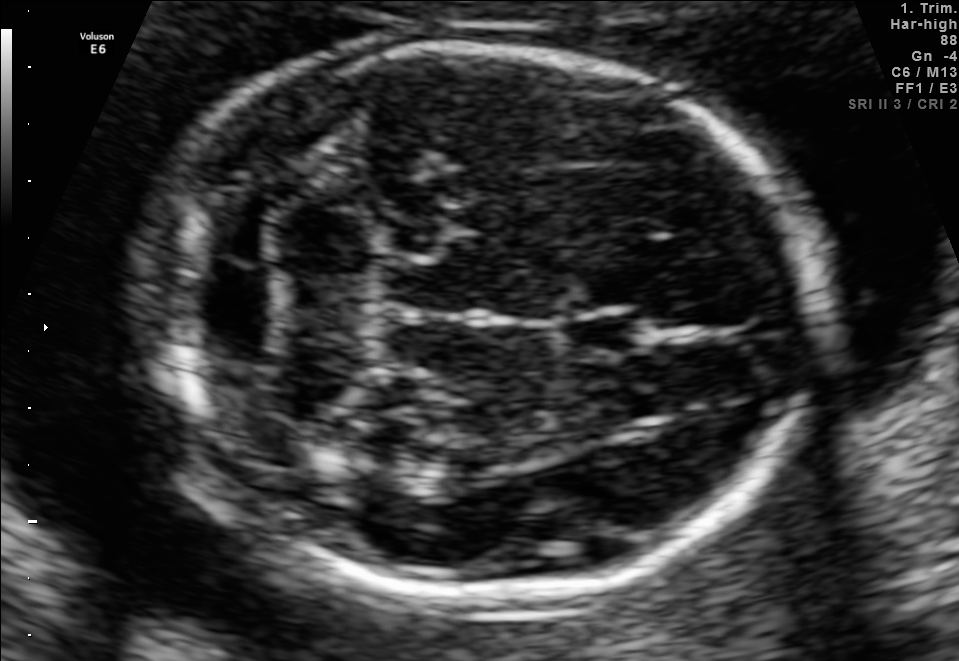
Fetal brain, trans-cerebellum plane. Where is the fetal head?

Head bounding box: [138,48,821,597]